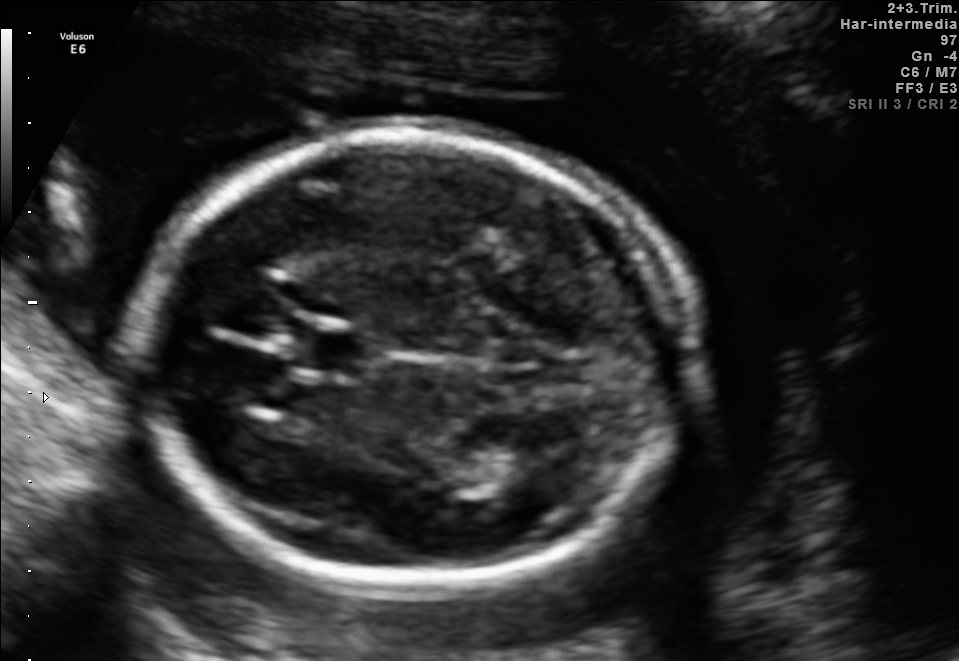
Fetal brain, trans-thalamic plane. Where is the fetal head?

Head bounding box: [142,133,687,586]